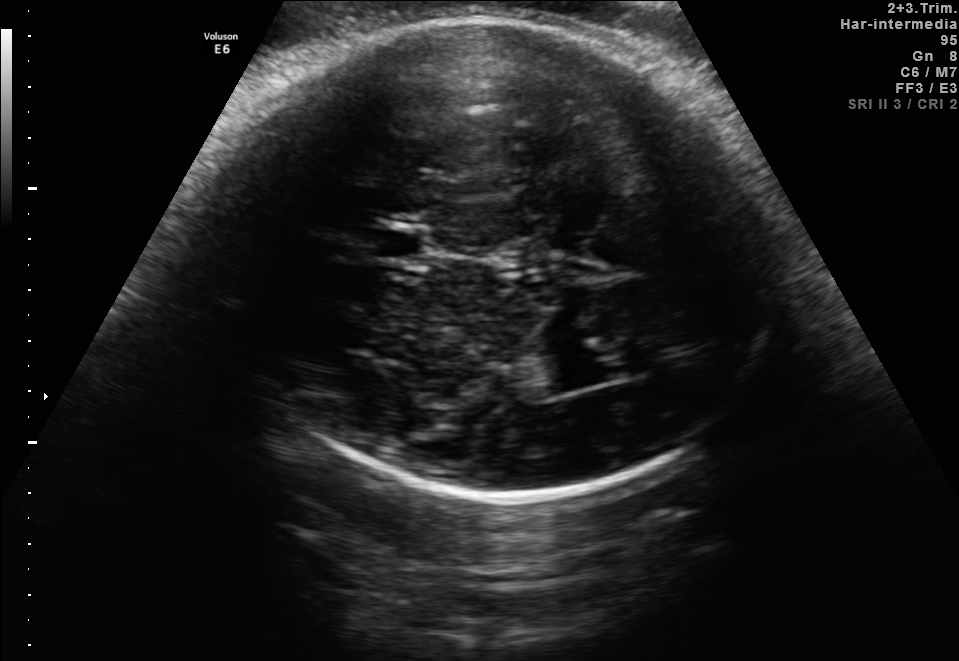
Fetal brain, trans-thalamic plane. Locate the cavum septum pellucidum.

CSP: [373,230,423,260]